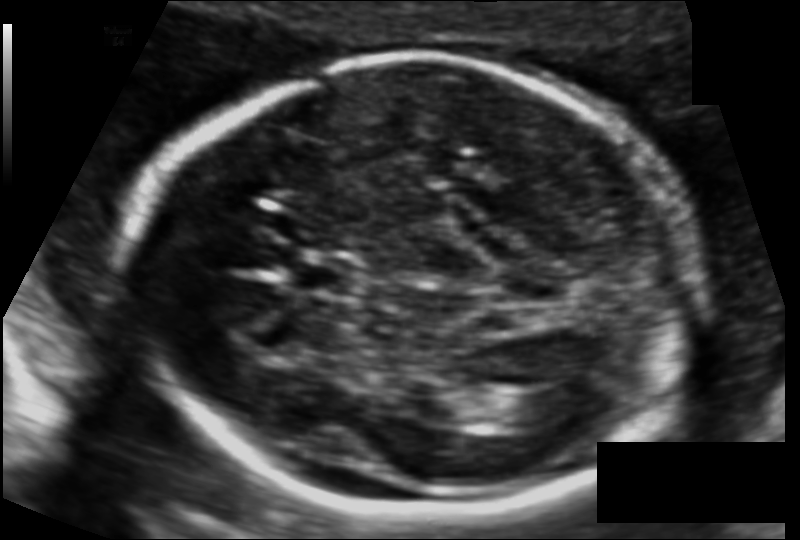
Fetal head ultrasound. Image width: 89.5 mm. Locate the cavum septum pellucidum.

CSP: [284,252,352,297]